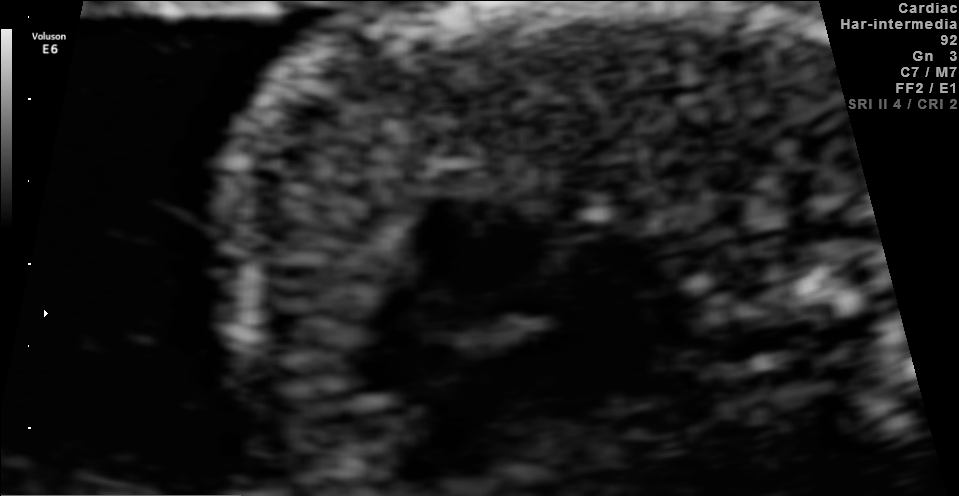
Which standard ultrasound plane is shown: fetal abdomen, fetal brain, fetal femur, fetal thorax, maternal cervix, or other? If it's fetal brain and one of the three standard brain planes (trans-thalamic, trans-cerebellum, trans-ventricular), name which.

Fetal thorax